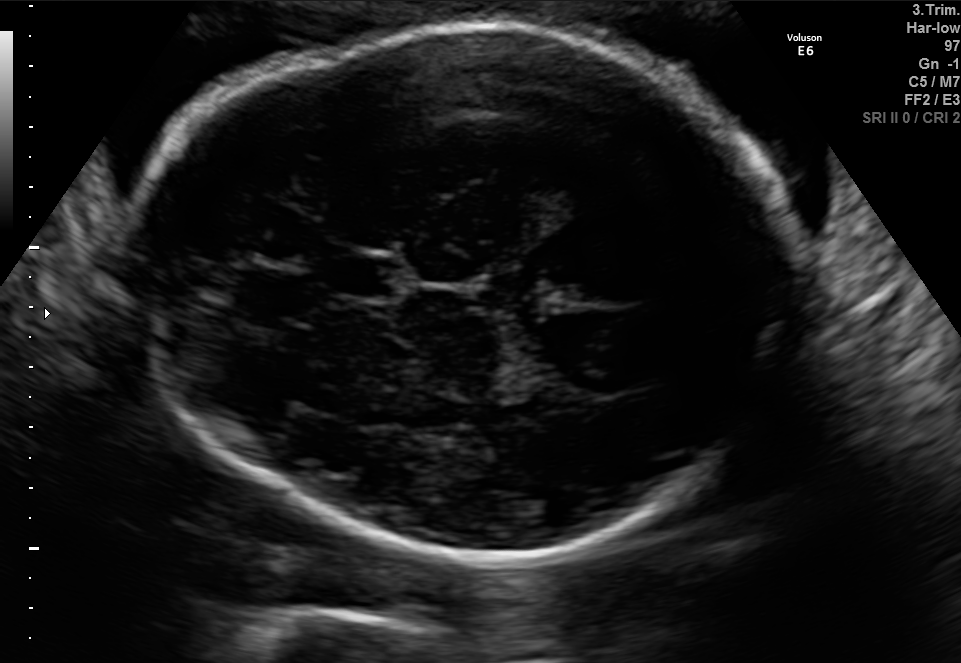
Fetal brain, trans-thalamic plane. Locate the cavum septum pellucidum.

CSP: [335,253,399,299]